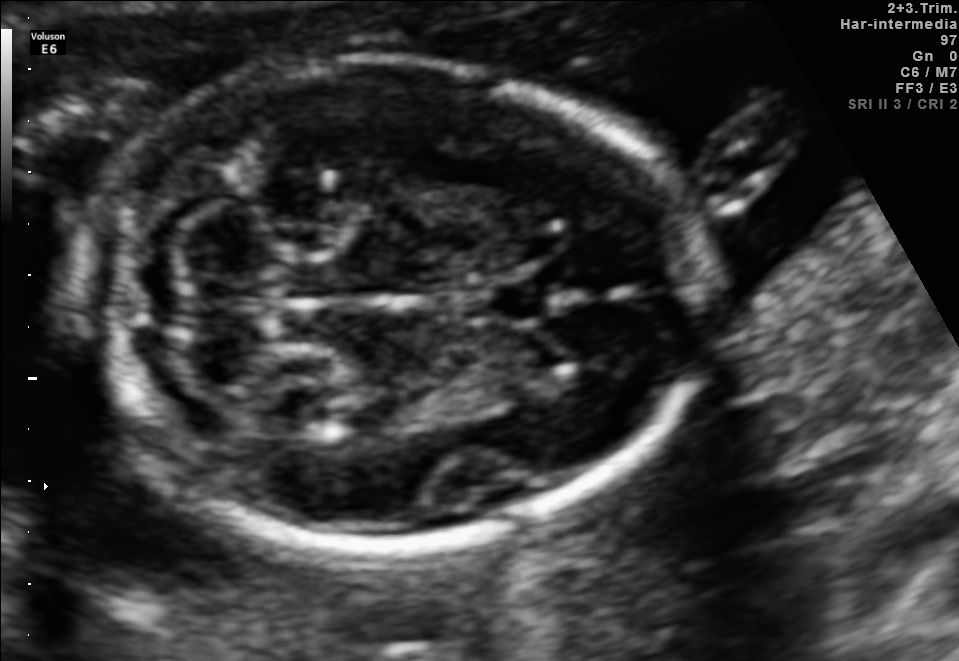
Fetal brain, trans-cerebellum plane. Locate the cavum septum pellucidum.

CSP: [477,276,554,325]